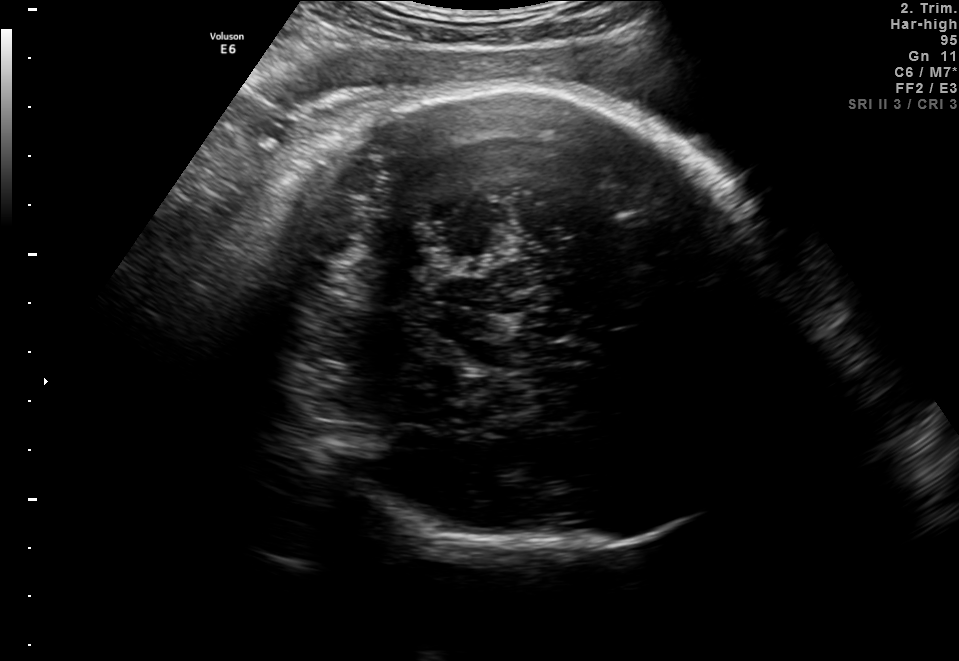
Which standard ultrasound plane is shown: fetal abdomen, fetal brain, fetal femur, fetal thorax, maternal cervix, or other? If it's fetal brain and one of the three standard brain planes (trans-thalamic, trans-cerebellum, trans-ventricular), name which.

Fetal brain (trans-thalamic plane)